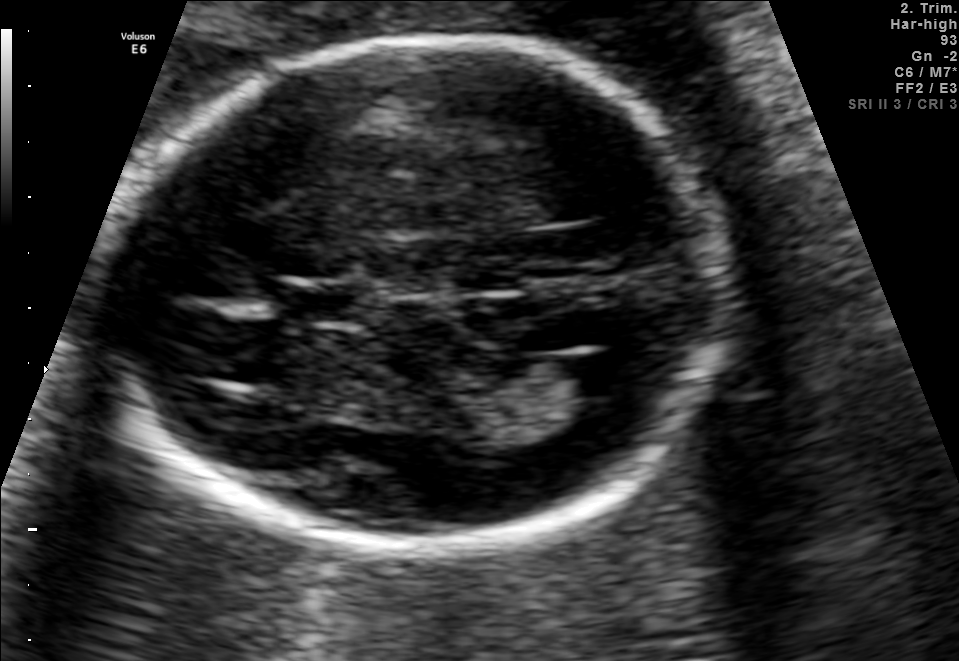
Fetal brain, trans-ventricular plane. Where is the fetal head?

Head bounding box: [100,31,747,562]